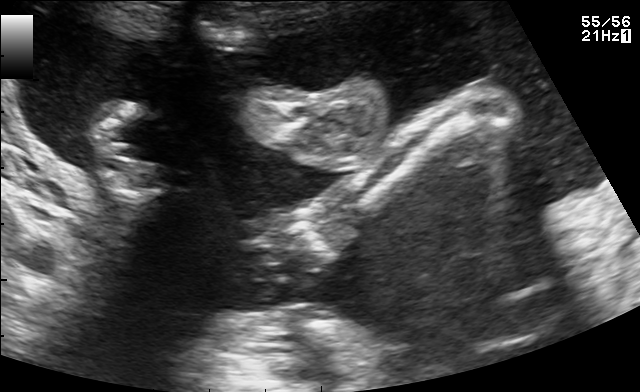
This is a 2D ultrasound frame. Does it show fetal abdomen, fetal brain, fetal femur, fetal thorax, maternal cervix, or other? If it's fetal brain and one of the three standard brain planes (trans-thalamic, trans-cerebellum, trans-ventricular), name which.

Other